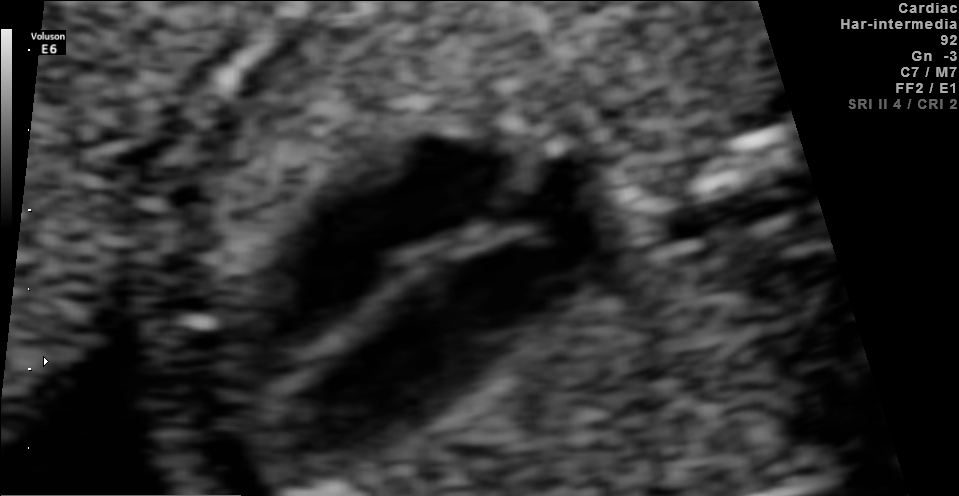
Which standard ultrasound plane is shown: fetal abdomen, fetal brain, fetal femur, fetal thorax, maternal cervix, or other? If it's fetal brain and one of the three standard brain planes (trans-thalamic, trans-cerebellum, trans-ventricular), name which.

Fetal thorax